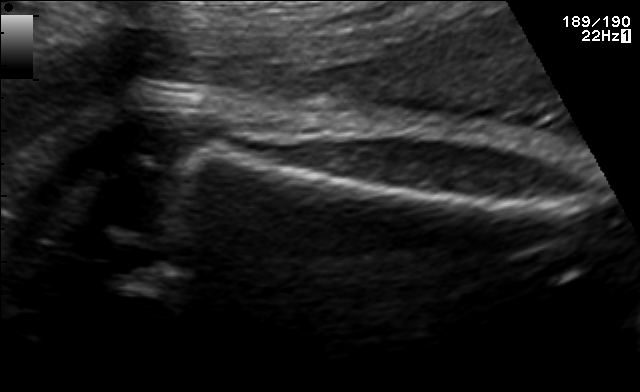
This is a 2D ultrasound frame. Does it show fetal abdomen, fetal brain, fetal femur, fetal thorax, maternal cervix, or other? If it's fetal brain and one of the three standard brain planes (trans-thalamic, trans-cerebellum, trans-ventricular), name which.

Fetal femur